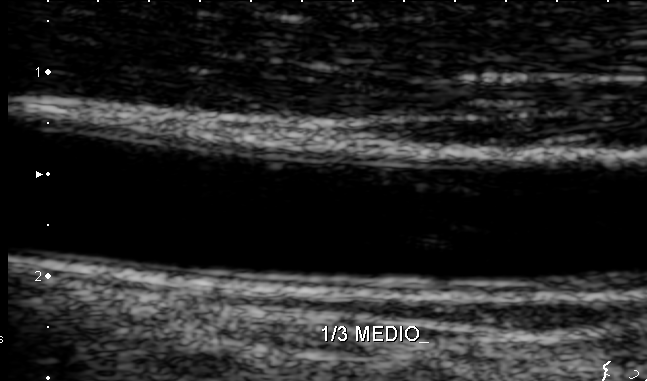
Identify the standard plane in this ultrasound image: fetal abdomen, fetal brain, fetal femur, fetal thorax, maternal cervix, or other. If it's fetal brain and one of the three standard brain planes (trans-thalamic, trans-cerebellum, trans-ventricular), name which.

Other